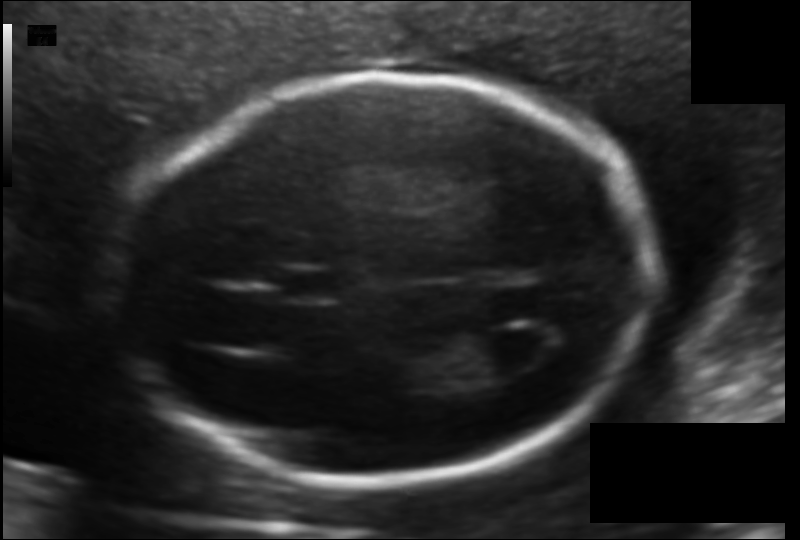
Estimate the fetal head circumference from this 2D ultrasound.

Head circumference: 176.2 mm (image width 93.0 mm).